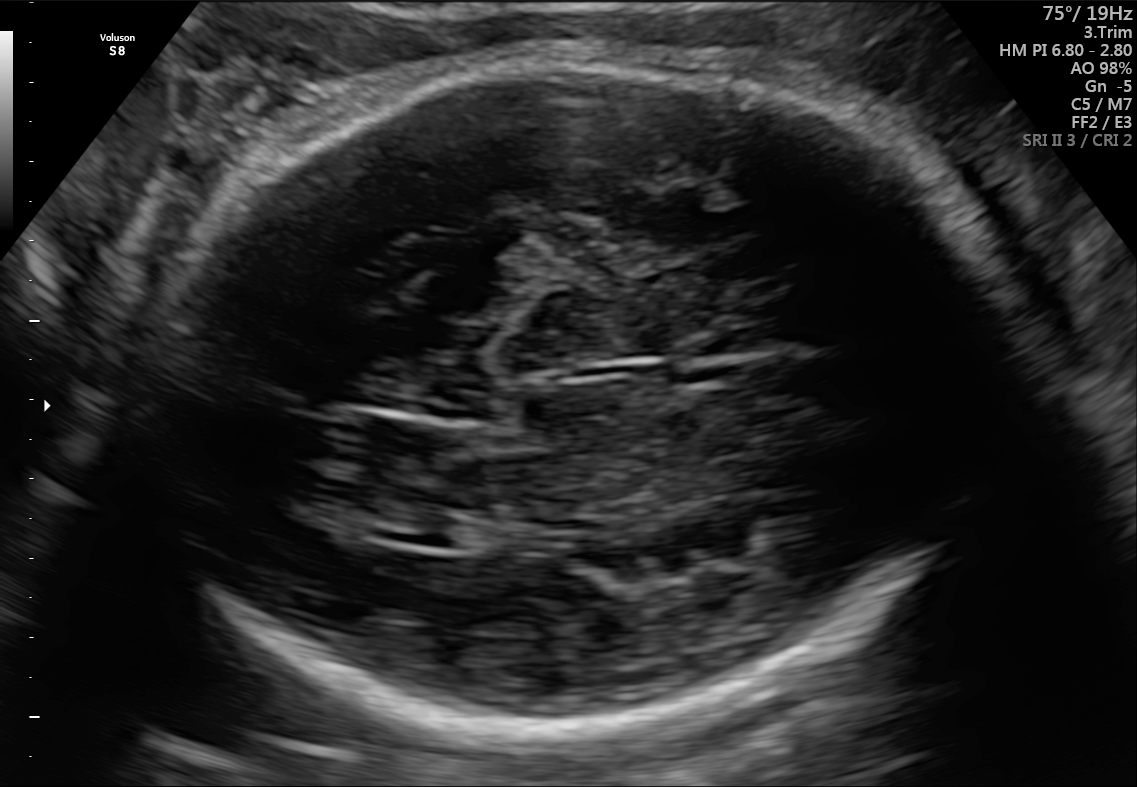
In this fetal brain, trans-thalamic plane, give the bounding box of the fetal head.

[142,58,1018,731]